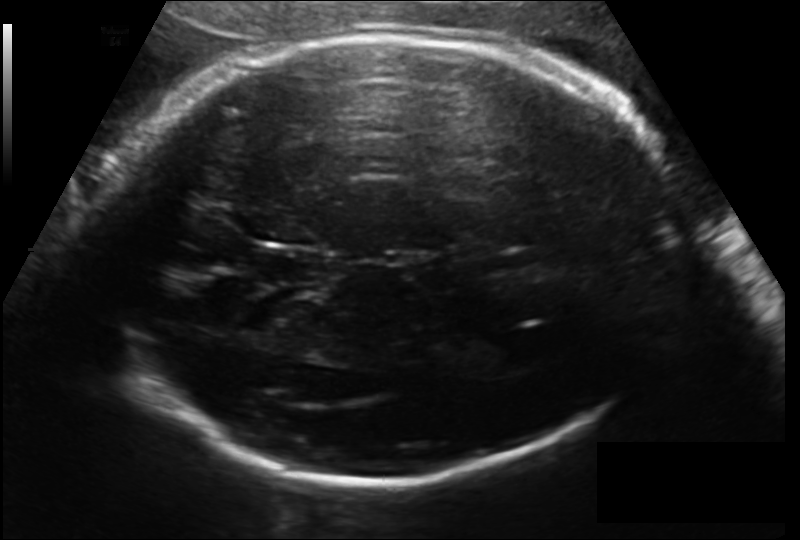
In this fetal head ultrasound, give the bounding box of the fetal head. Image width: 136.7 mm.

[102,33,672,487]